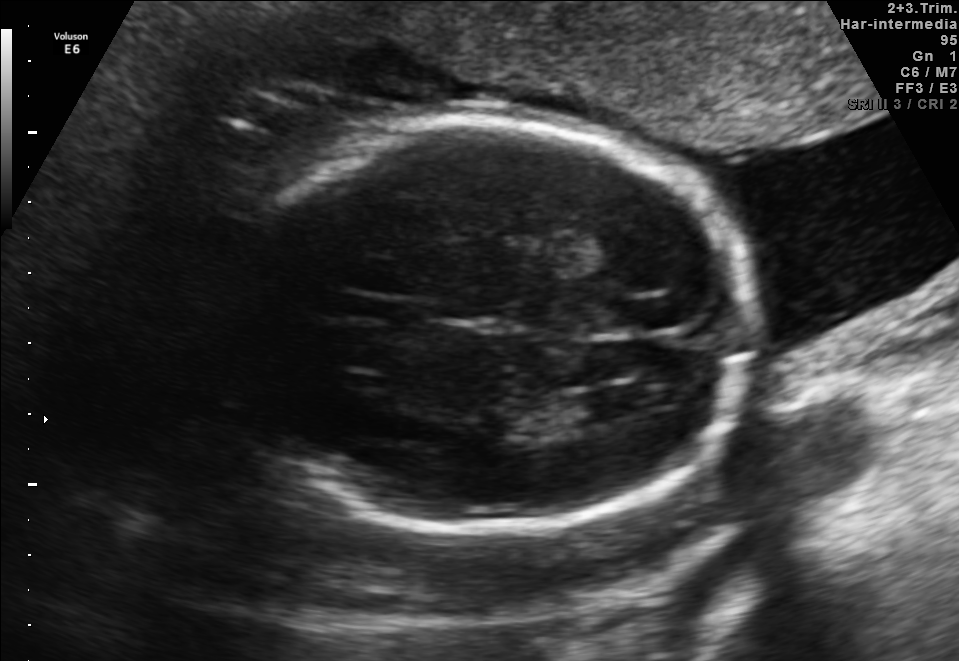
In this fetal brain, trans-ventricular plane, give the bounding box of the fetal head.

[235,111,762,536]